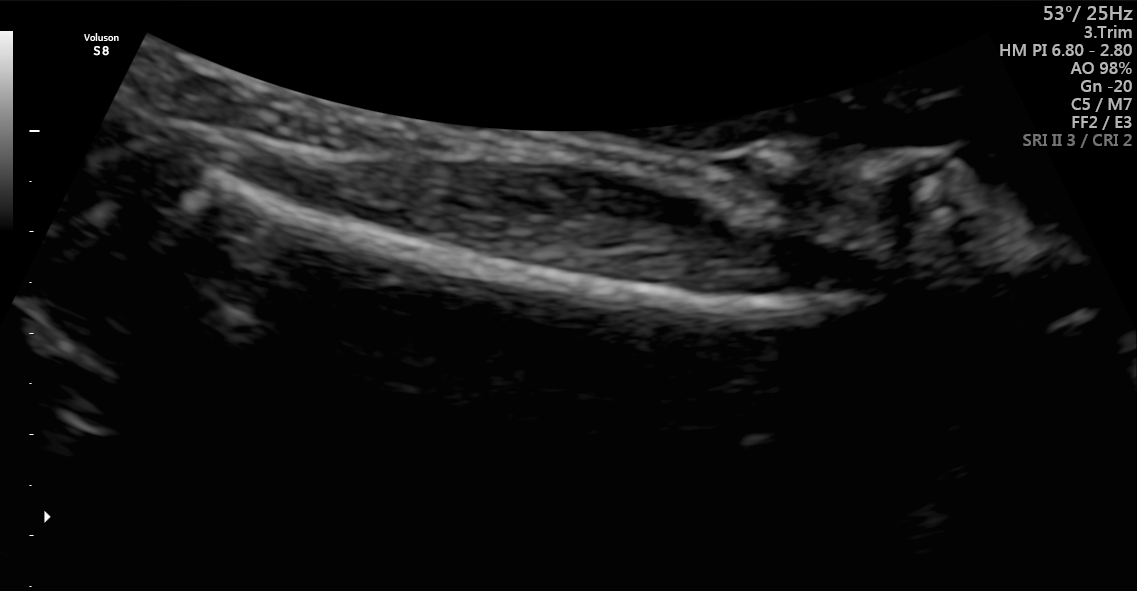
Which standard ultrasound plane is shown: fetal abdomen, fetal brain, fetal femur, fetal thorax, maternal cervix, or other? If it's fetal brain and one of the three standard brain planes (trans-thalamic, trans-cerebellum, trans-ventricular), name which.

Fetal femur